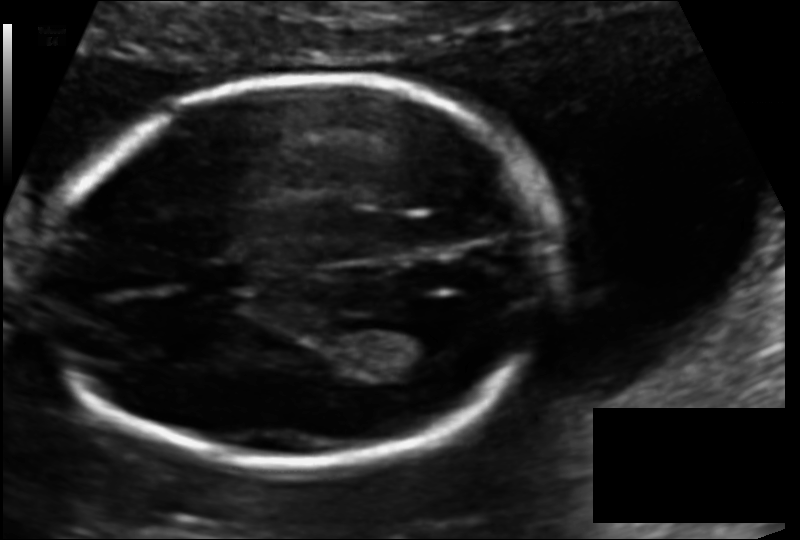
In this fetal head ultrasound, give the bounding box of the lateral ventricle. Image width: 90.5 mm.

[355,310,450,374]